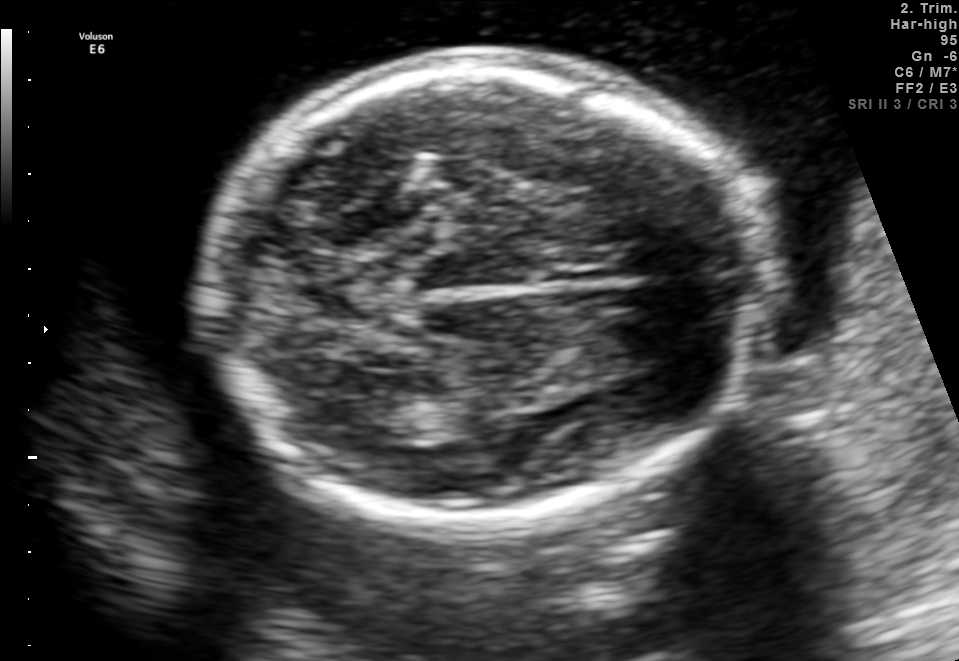
Fetal brain, trans-thalamic plane. Locate the fetal head.

Head: [207,56,766,517]